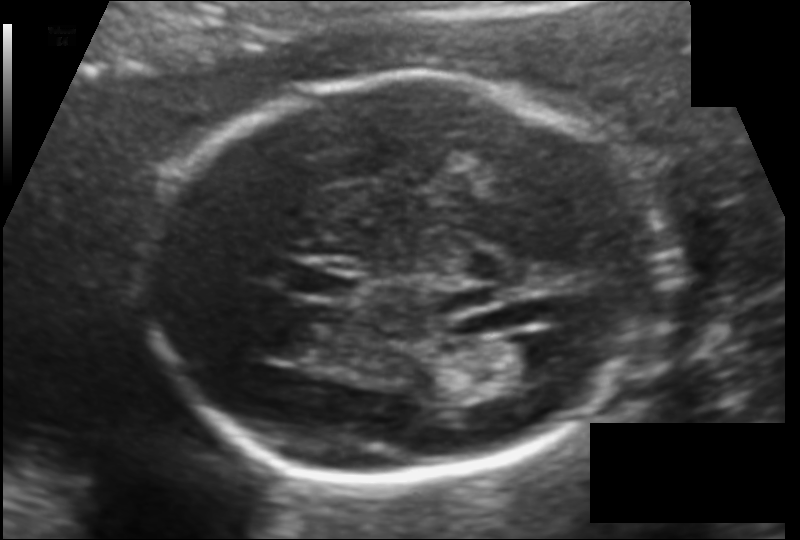
Estimate the fetal head circumference from this 2D ultrasound.

Head circumference: 179.7 mm (image width 95.9 mm).